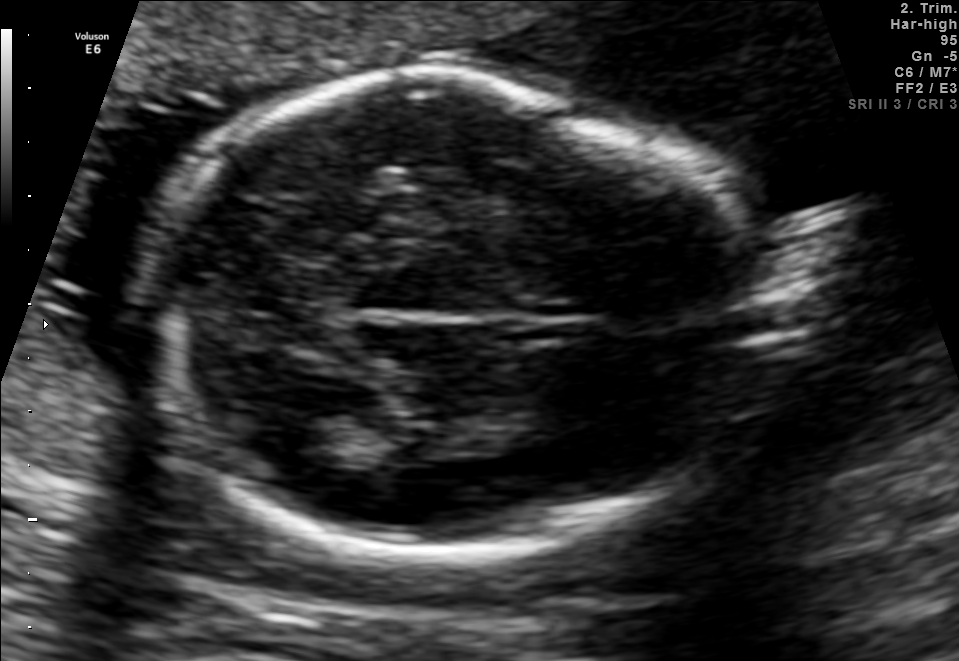
Fetal brain, trans-thalamic plane. Locate the fetal head.

Head: [149,72,754,547]